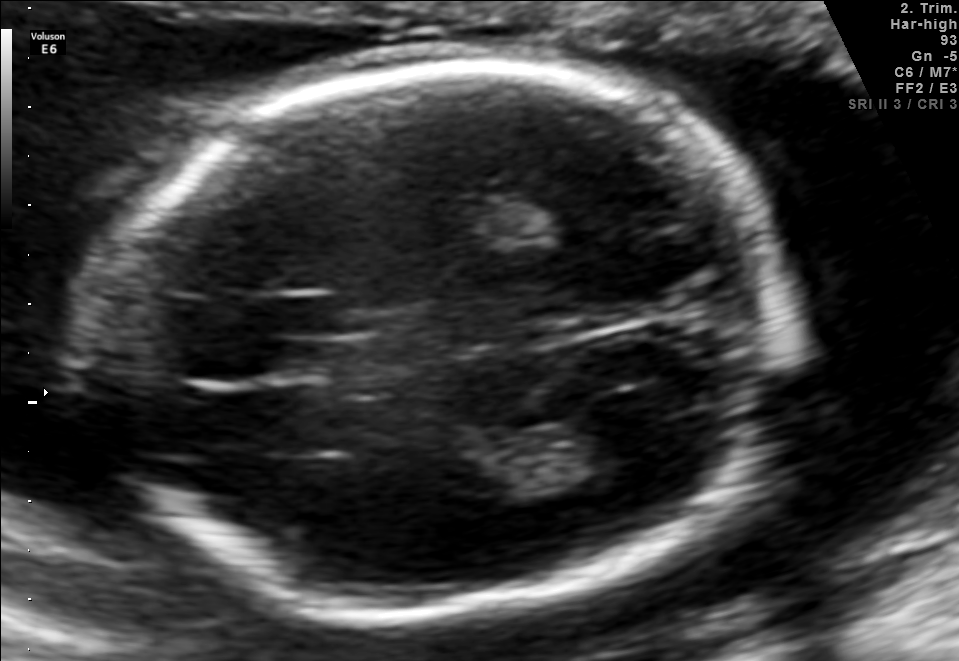
Fetal brain, trans-thalamic plane. Where is the lateral ventricle?

Lateral ventricle bounding box: [538,394,673,493]